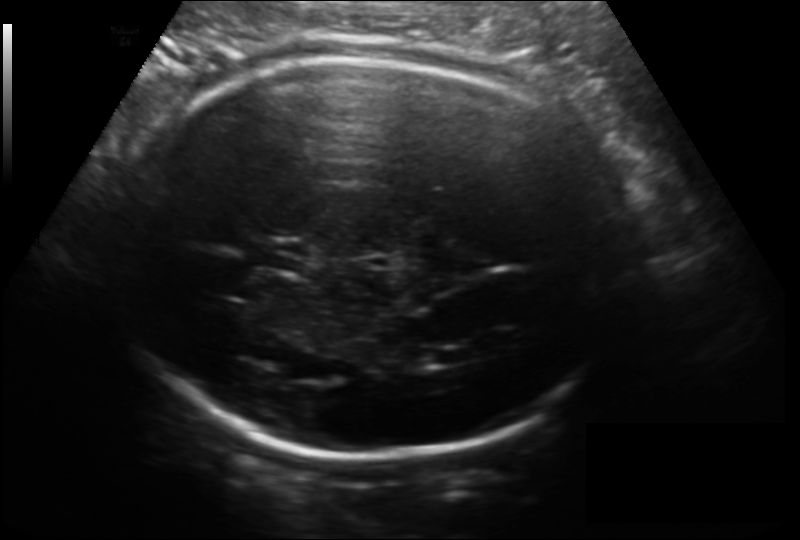
Measure the fetal head circumference shown in this ultrasound image. Image width: 133.1 mm.

Head circumference: 243.1 mm.